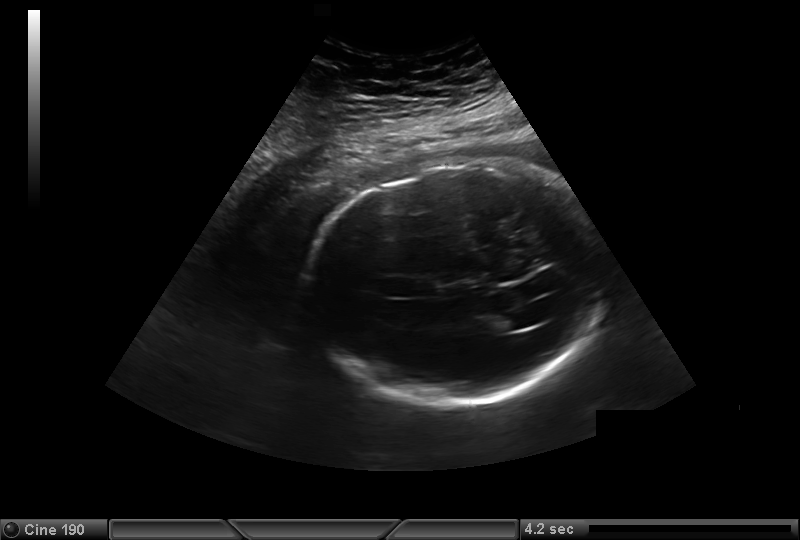
In this fetal head ultrasound, give the bounding box of the fetal head. Image width: 258.3 mm.

[306,164,607,405]